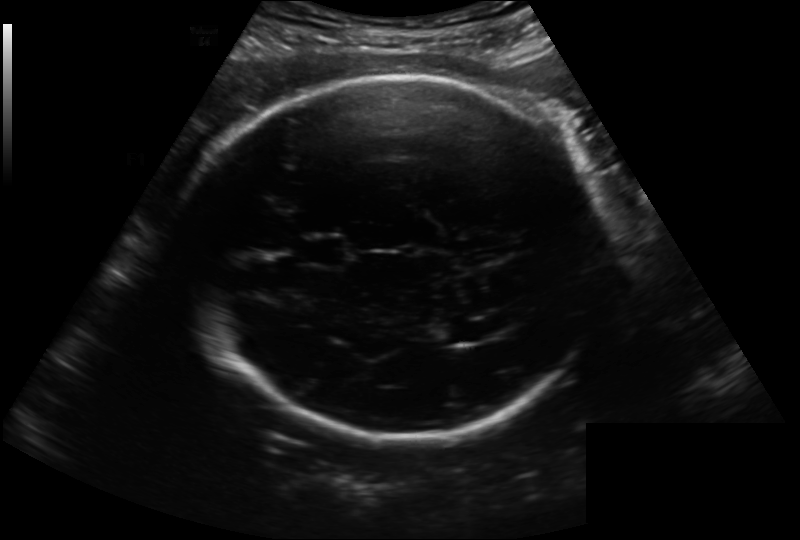
Fetal head ultrasound. Image width: 177.3 mm. Locate the cavum septum pellucidum.

CSP: [303,237,346,266]